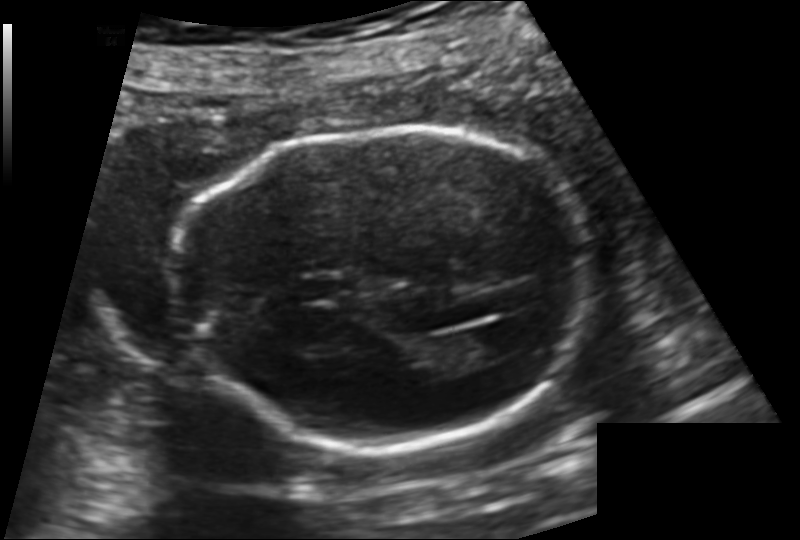
Fetal head ultrasound. Image width: 115.3 mm. Where is the fetal head?

Head bounding box: [178,131,592,449]